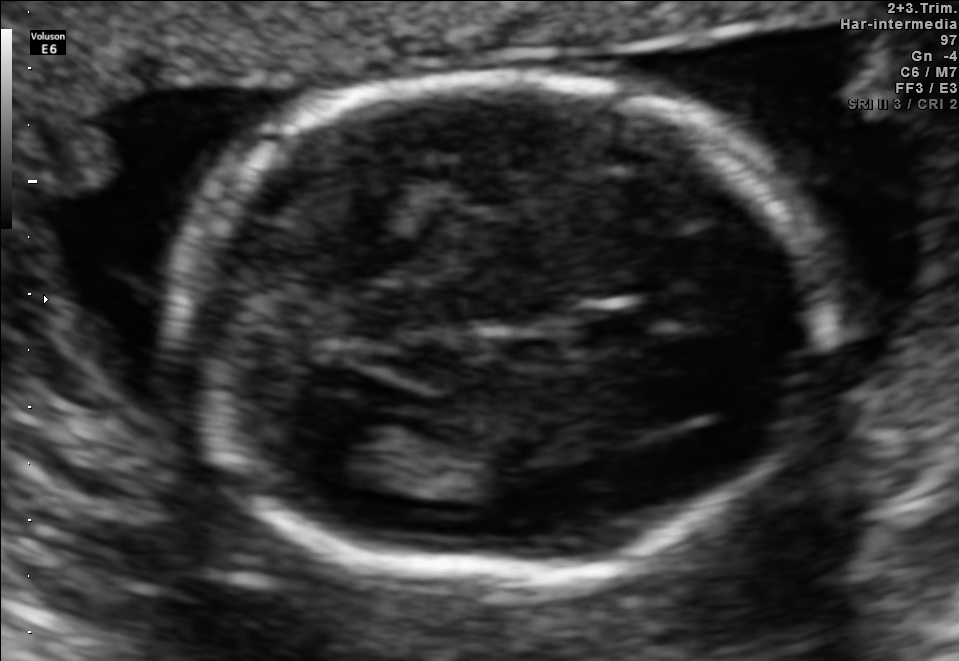
Fetal brain, trans-thalamic plane. Give [x1,y1,x2,y2] bounding boxes for each visible structure among: fetal head, CSP, LV.

Head: [171,74,838,577]
CSP: [573,303,662,355]
Lateral ventricle: [316,405,436,494]